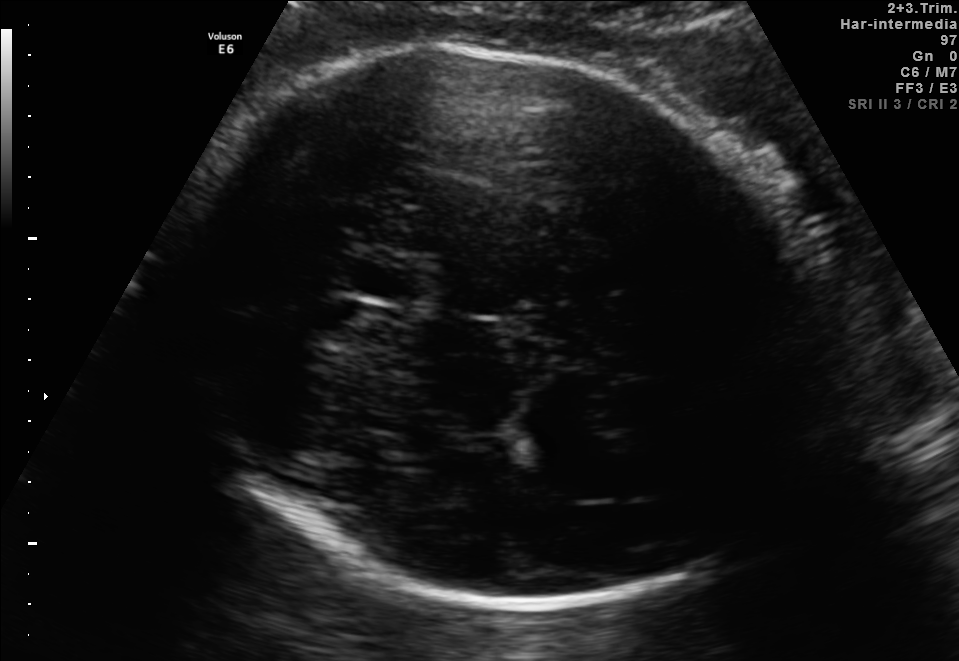
In this fetal brain, trans-thalamic plane, give bounding boxes for the head outline, cavum septum pellucidum (CSP), and lateral ventricle (LV), where visible.

Head: [179,46,818,609]
CSP: [350,257,417,304]